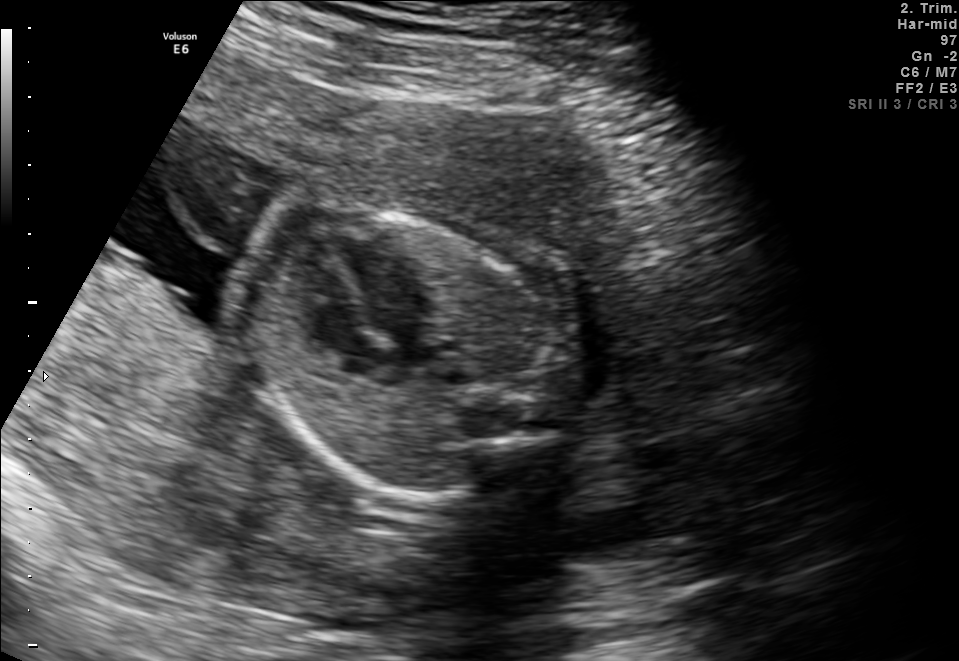
Classify this ultrasound image as one of these — fetal abdomen, fetal brain, fetal femur, fetal thorax, maternal cervix, or other. If it's fetal brain and one of the three standard brain planes (trans-thalamic, trans-cerebellum, trans-ventricular), name which.

Fetal thorax